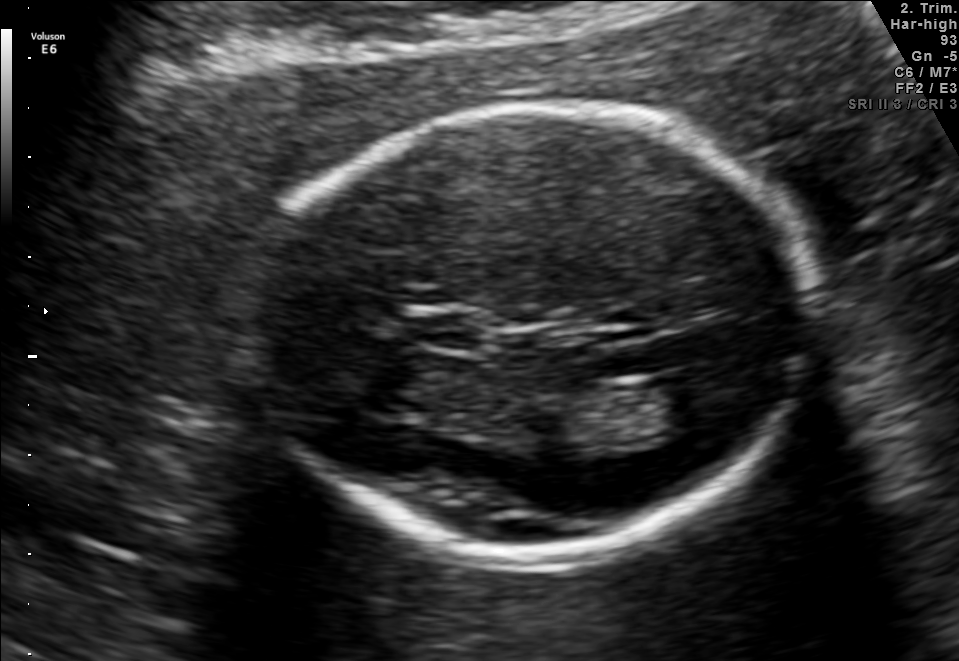
Fetal brain, trans-thalamic plane. Where is the cavum septum pellucidum?

CSP bounding box: [415,313,482,349]